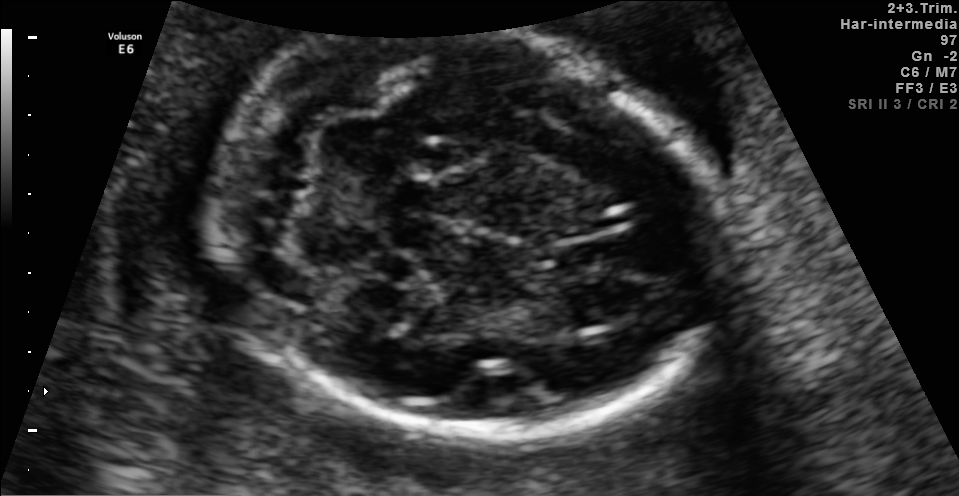
Fetal brain, trans-cerebellum plane. Locate the fetal head.

Head: [214,11,723,438]